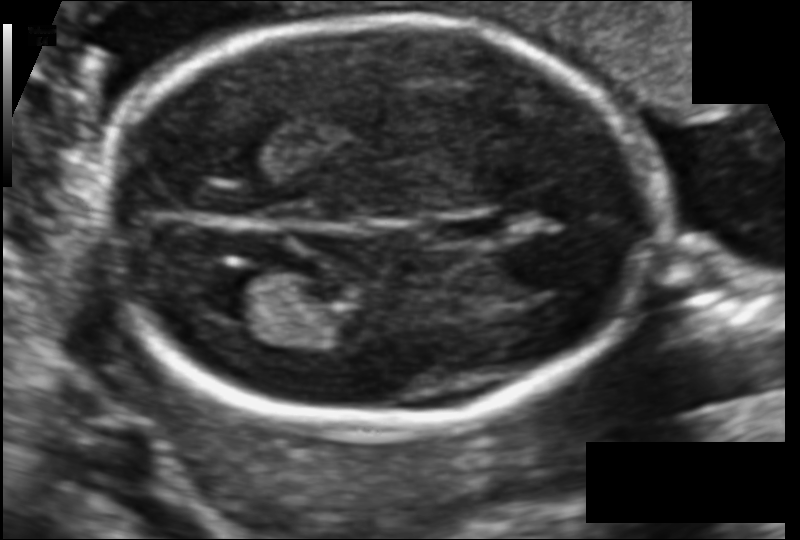
Measure the fetal head circumference shown in this ultrasound image. Image width: 84.6 mm.

Head circumference: 165.0 mm.